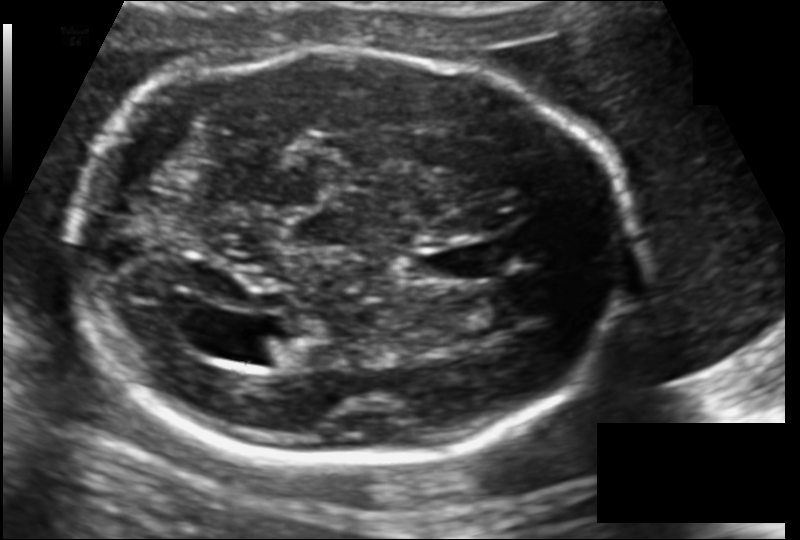
Fetal head ultrasound. Image width: 110.0 mm. Give [x1,y1,x2,y2] bounding boxes for each visible structure among: fetal head, CSP, LV.

Head: [70,49,636,460]
CSP: [416,238,501,288]
Lateral ventricle: [240,328,306,372]